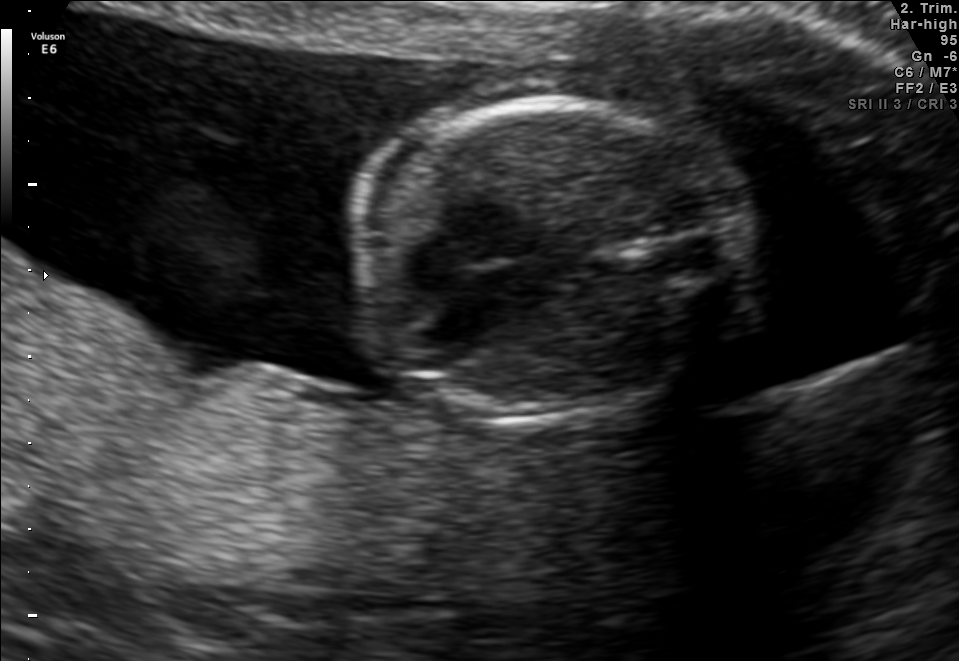
This is a 2D ultrasound frame. Does it show fetal abdomen, fetal brain, fetal femur, fetal thorax, maternal cervix, or other? If it's fetal brain and one of the three standard brain planes (trans-thalamic, trans-cerebellum, trans-ventricular), name which.

Fetal thorax